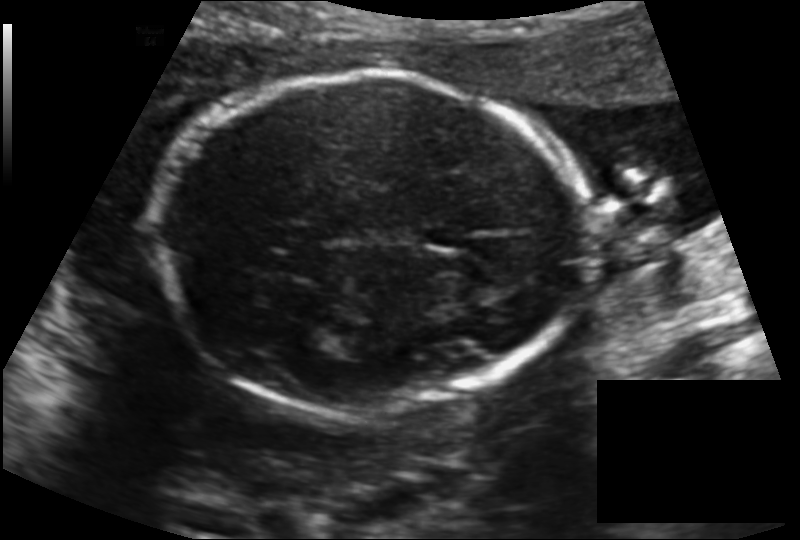
What is the fetal head circumference? Image width is 116.2 mm.

182.3 mm